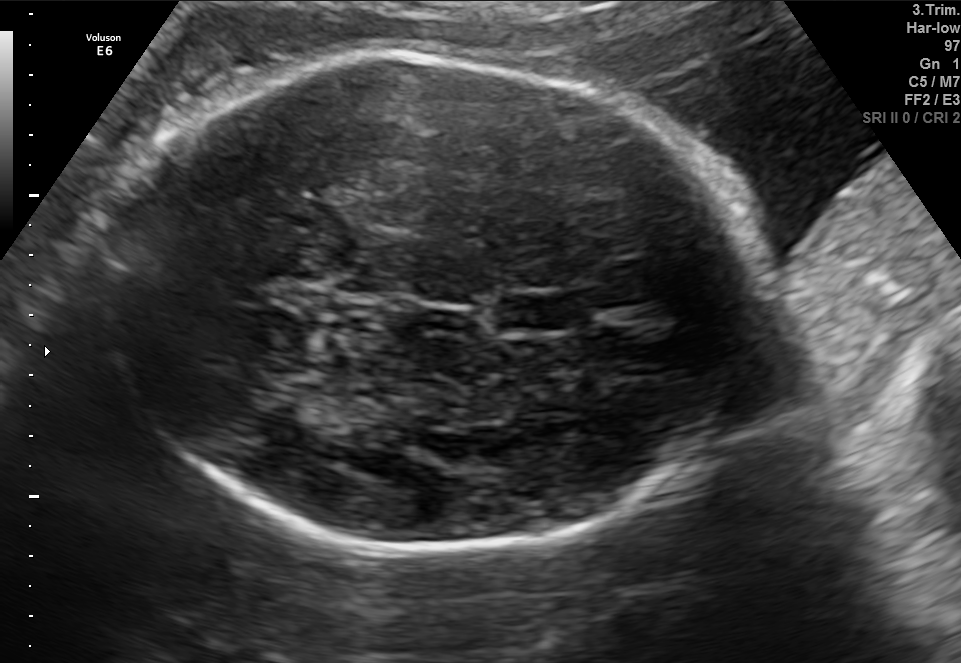
Fetal brain, trans-thalamic plane. Locate the cavum septum pellucidum.

CSP: [496,294,562,331]